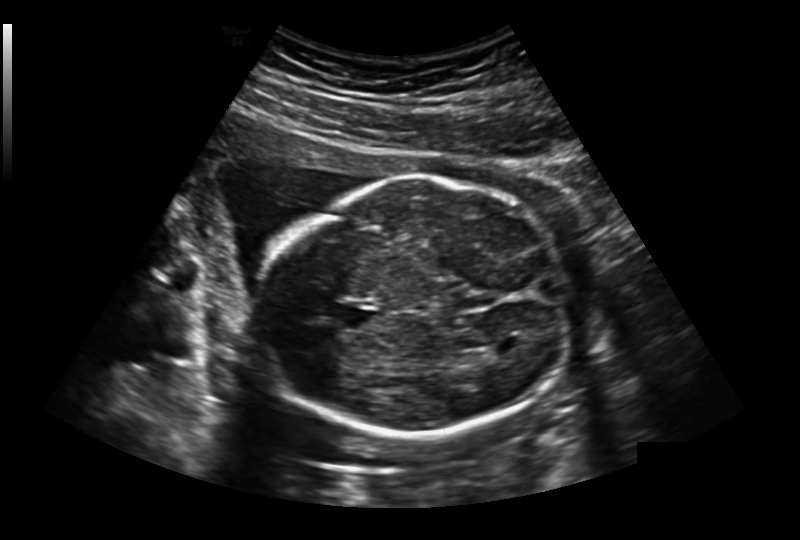
Fetal head ultrasound. Image width: 188.6 mm. Locate the cavum septum pellucidum.

CSP: [336,304,375,330]